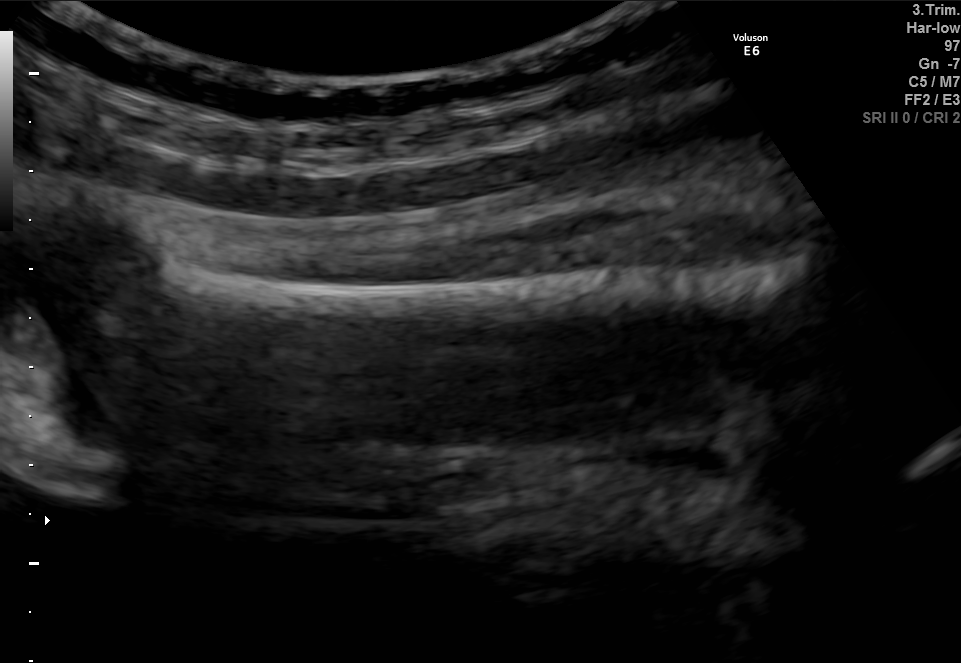
Classify this ultrasound image as one of these — fetal abdomen, fetal brain, fetal femur, fetal thorax, maternal cervix, or other. If it's fetal brain and one of the three standard brain planes (trans-thalamic, trans-cerebellum, trans-ventricular), name which.

Fetal femur